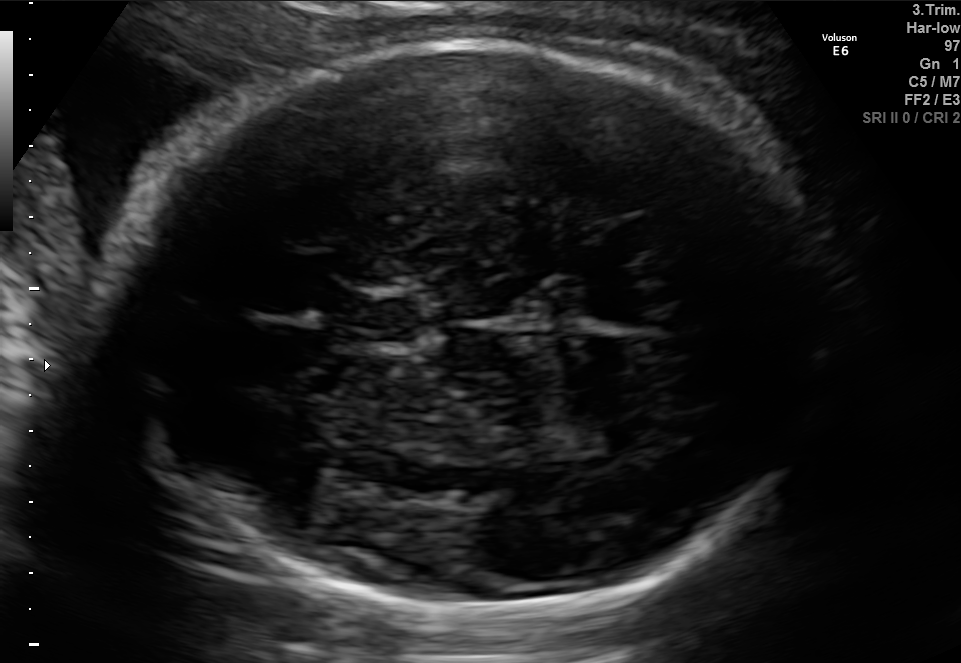
Fetal brain, trans-thalamic plane. Locate the fetal head.

Head: [106,45,821,614]